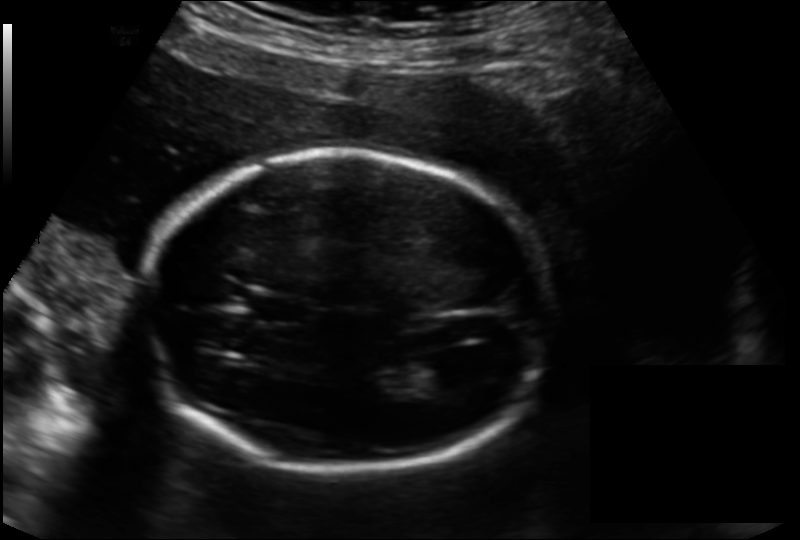
Fetal head ultrasound. Image width: 133.1 mm. Give [x1,y1,x2,y2] bounding boxes for each visible structure among: fetal head, CSP, LV.

Head: [147,148,551,472]
CSP: [251,292,315,329]
Lateral ventricle: [395,353,462,398]